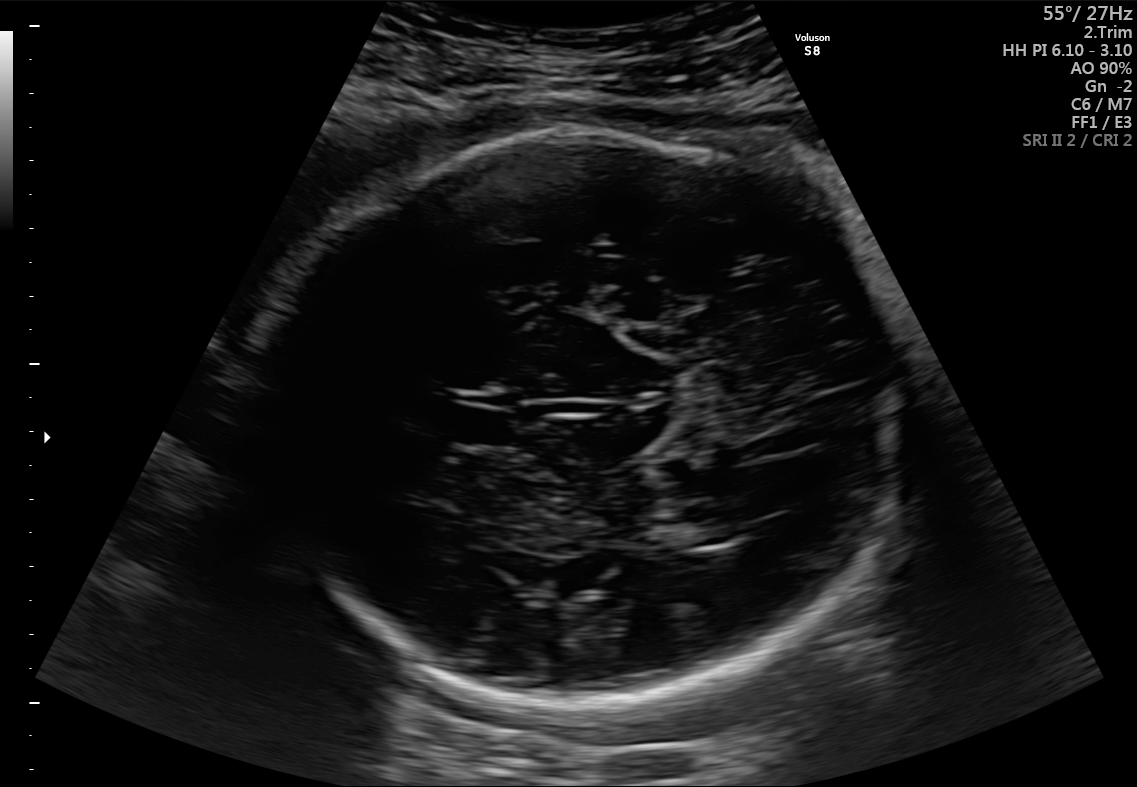
In this fetal brain, trans-thalamic plane, give bounding boxes for the head outline, cavum septum pellucidum (CSP), and lateral ventricle (LV), where visible.

Head: [255,135,911,712]
CSP: [446,403,515,446]
Lateral ventricle: [652,510,740,552]